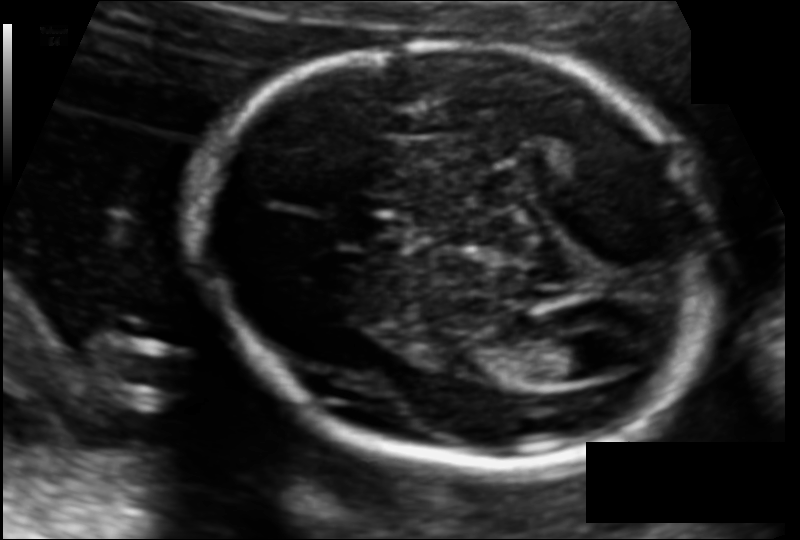
In this fetal head ultrasound, give the bounding box of the lateral ventricle. Image width: 87.7 mm.

[525,328,614,386]